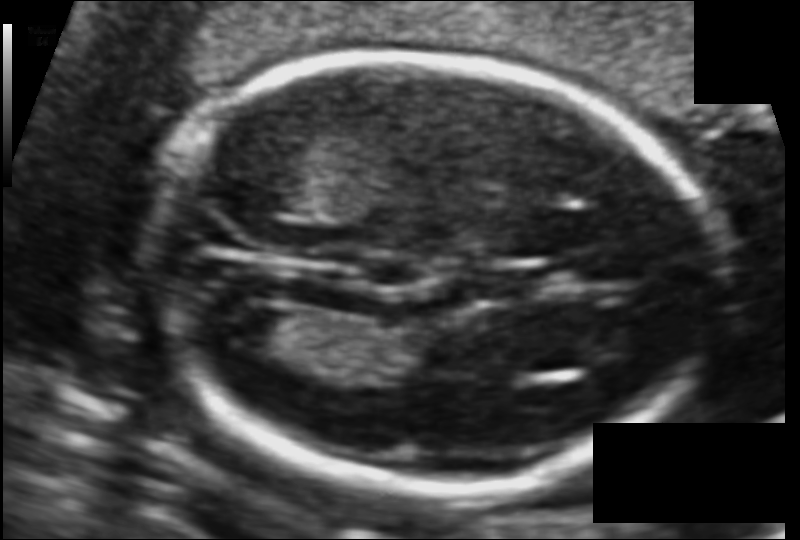
From this fetal ultrasound, estimate the head circumference (image width 75.8 mm).

Head circumference: 154.3 mm.